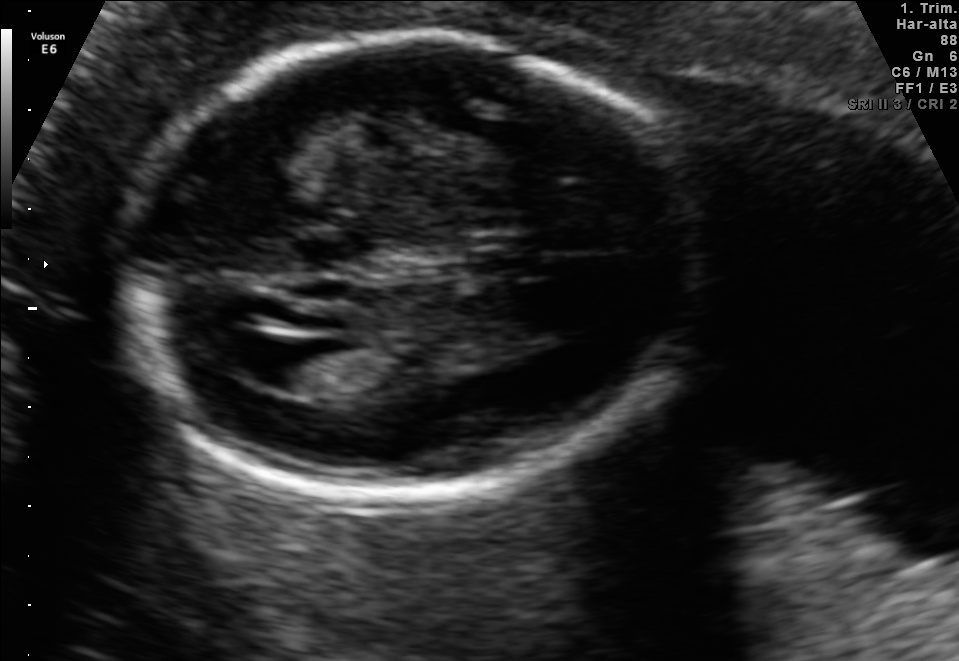
In this fetal brain, trans-ventricular plane, give the bounding box of the fetal head.

[104,29,725,514]